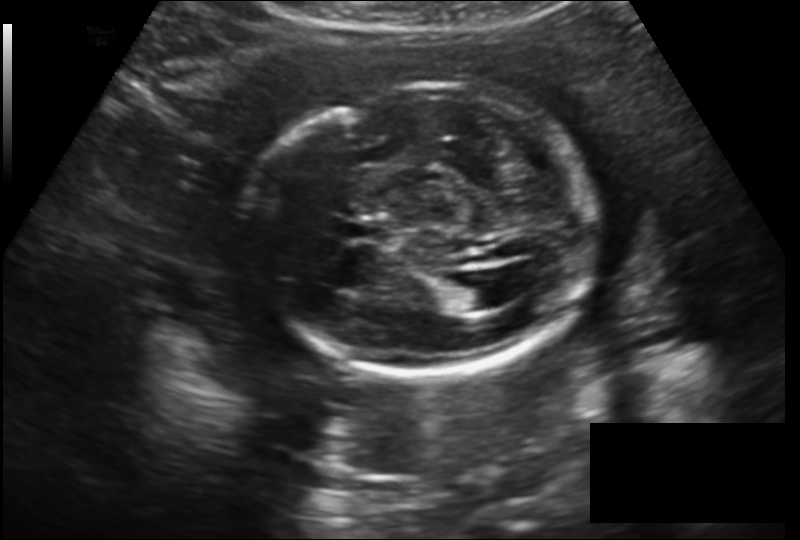
In this fetal head ultrasound, give bounding boxes for the head outline, cavum septum pellucidum (CSP), and lateral ventricle (LV), where visible. Image width: 145.7 mm.

Head: [246,85,596,373]
CSP: [344,220,387,242]
Lateral ventricle: [449,278,499,312]